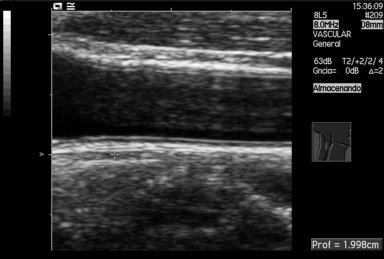
Identify the standard plane in this ultrasound image: fetal abdomen, fetal brain, fetal femur, fetal thorax, maternal cervix, or other. If it's fetal brain and one of the three standard brain planes (trans-thalamic, trans-cerebellum, trans-ventricular), name which.

Other